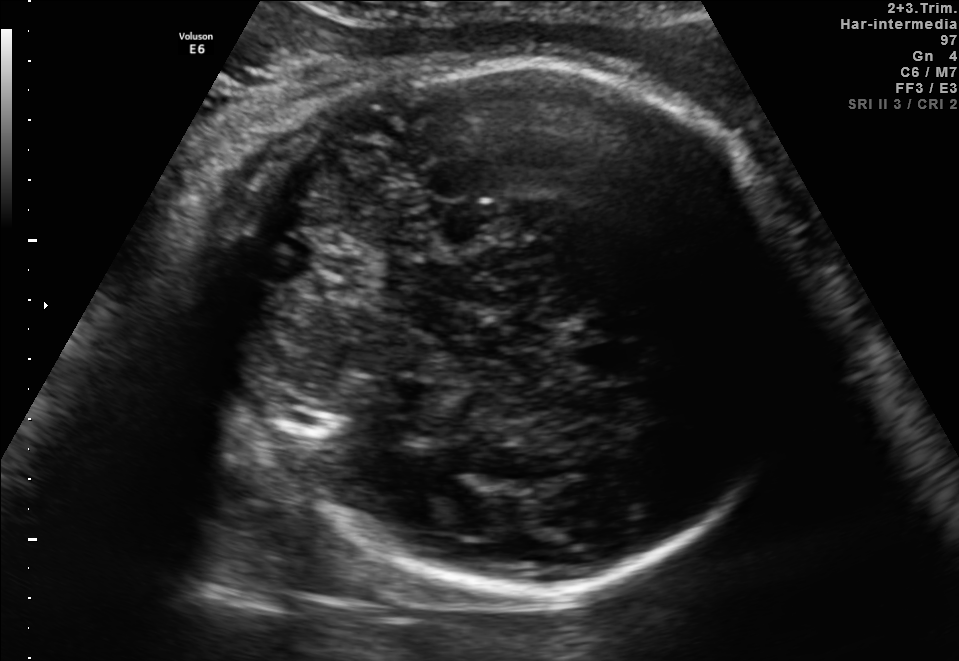
In this fetal brain, trans-thalamic plane, give bounding boxes for the head outline, cavum septum pellucidum (CSP), and lateral ventricle (LV), where visible.

Head: [255,54,798,605]